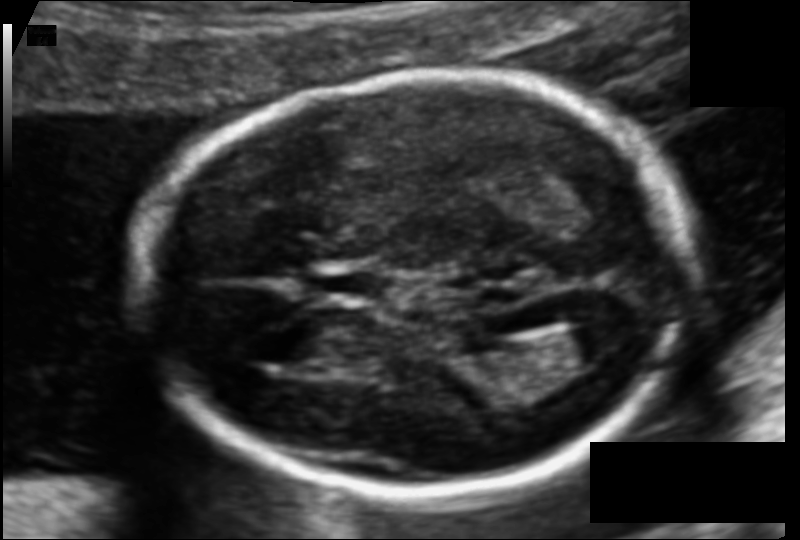
In this fetal head ultrasound, give the bounding box of the fetal head. Image width: 83.7 mm.

[140,78,685,489]